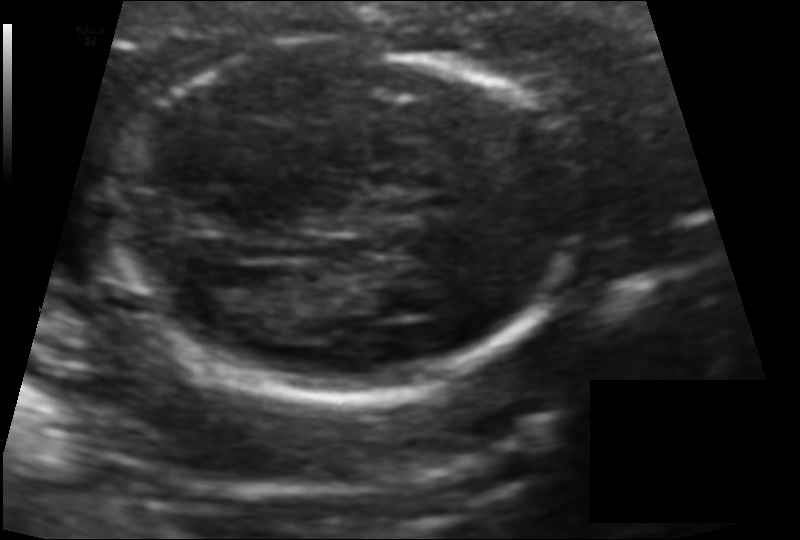
Measure the fetal head circumference shown in this ultrasound image. Image width: 81.1 mm.

Head circumference: 135.1 mm.